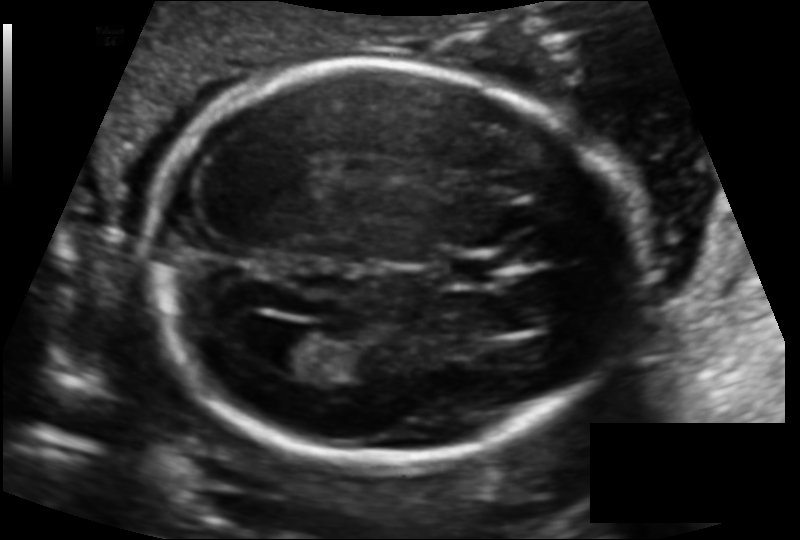
In this fetal head ultrasound, give the bounding box of the lateral ventricle. Image width: 100.1 mm.

[260,322,334,380]